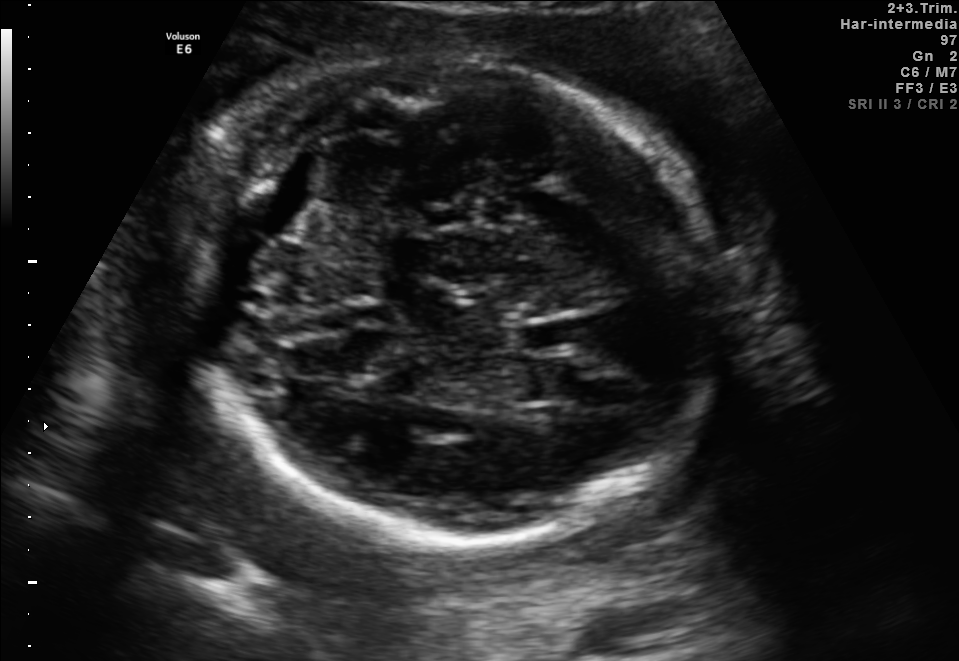
Fetal brain, trans-thalamic plane. Where is the cavum septum pellucidum?

CSP bounding box: [513,314,586,353]